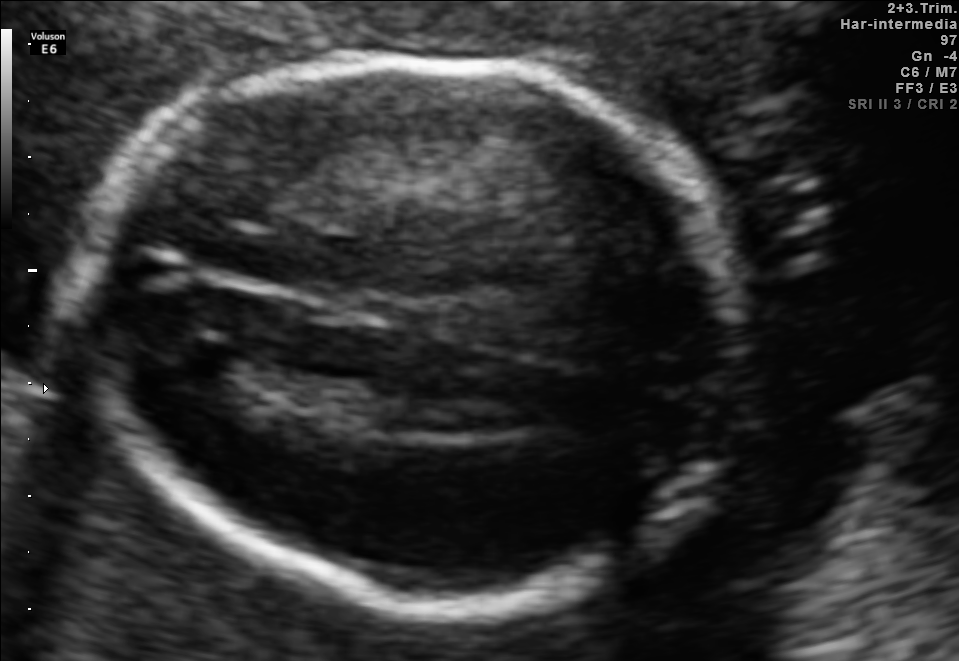
Identify the standard plane in this ultrasound image: fetal abdomen, fetal brain, fetal femur, fetal thorax, maternal cervix, or other. If it's fetal brain and one of the three standard brain planes (trans-thalamic, trans-cerebellum, trans-ventricular), name which.

Fetal brain (trans-thalamic plane)